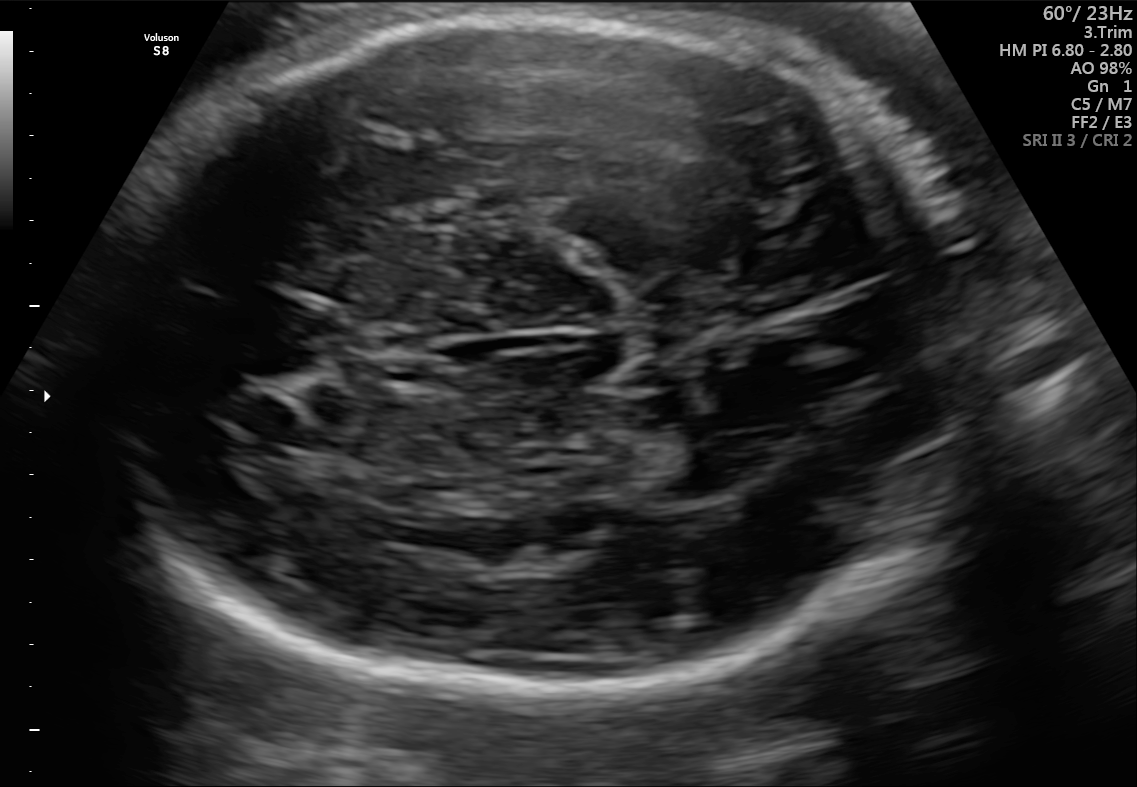
Fetal brain, trans-thalamic plane. Where is the fetal head?

Head bounding box: [75,12,1003,701]